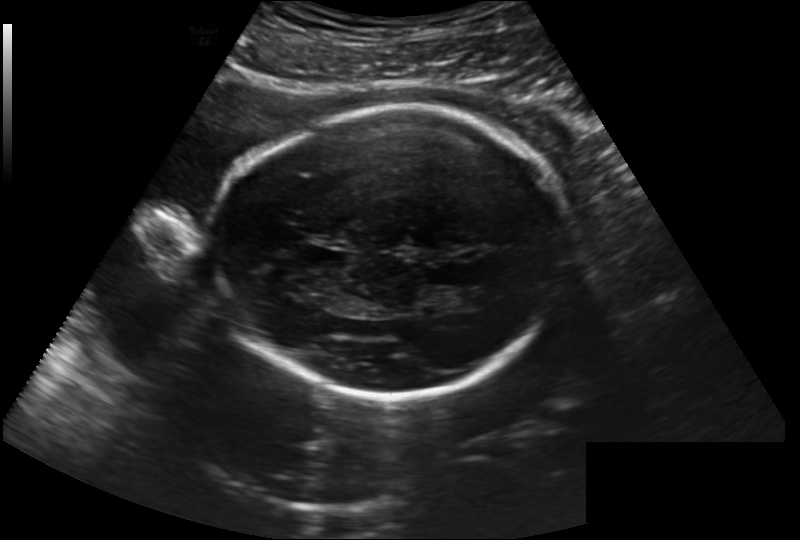
Measure the fetal head circumference shown in this ultrasound image. Image width: 177.2 mm.

Head circumference: 230.1 mm.